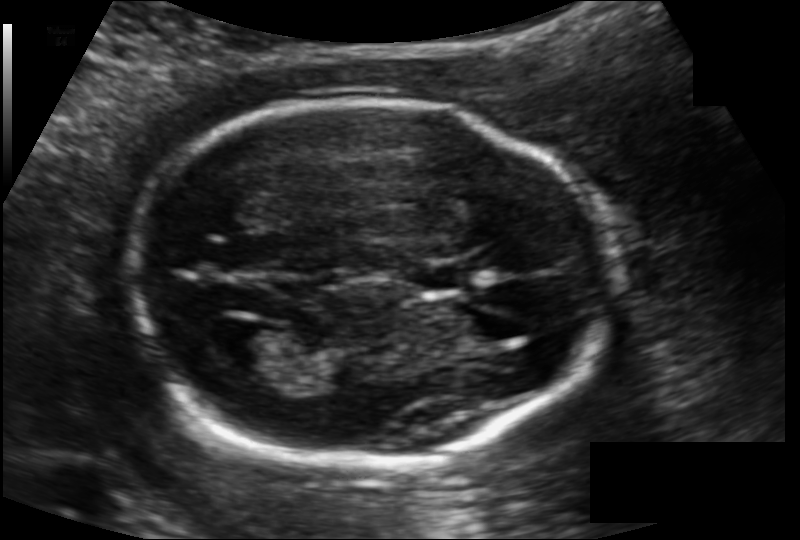
Fetal head ultrasound. Image width: 96.5 mm. Locate the lateral ventricle.

Lateral ventricle: [211,322,286,378]